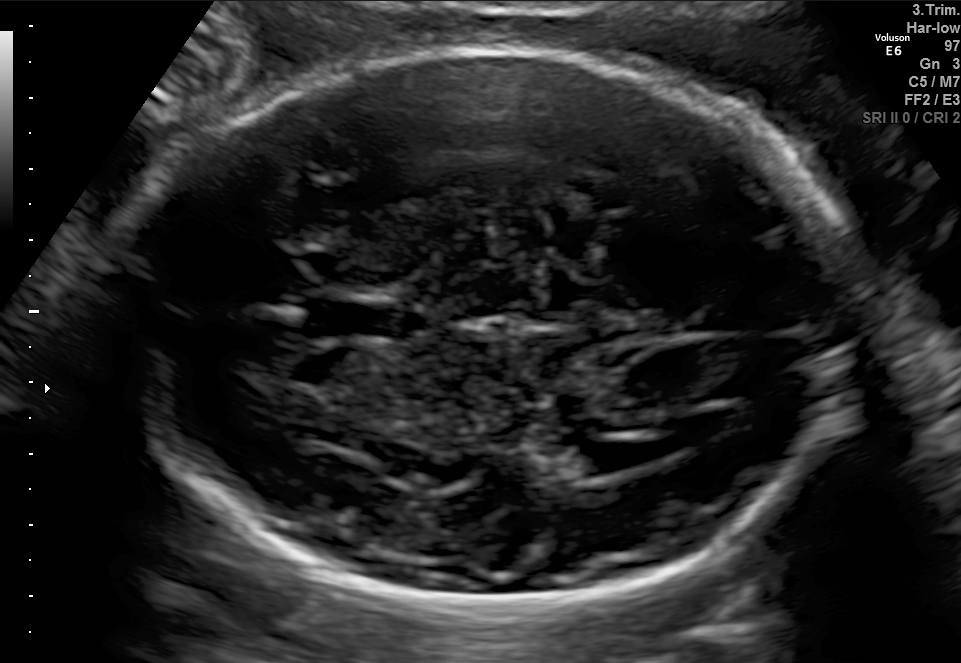
Fetal brain, trans-ventricular plane. Where is the fetal head?

Head bounding box: [112,44,875,617]